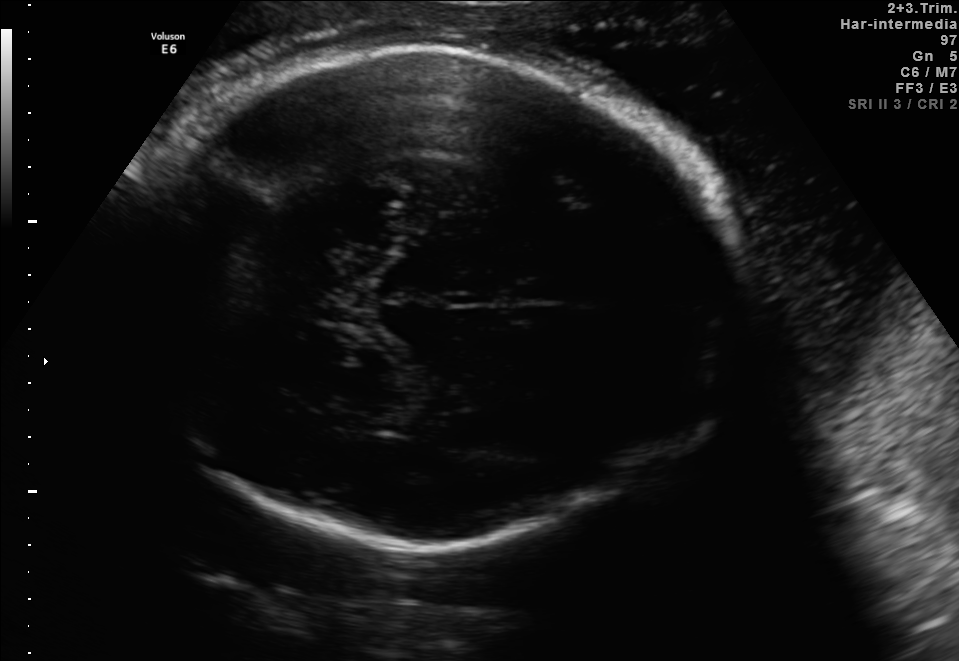
Fetal brain, trans-thalamic plane. Locate the fetal head and, if visible, the cavum septum pellucidum (CSP) and lateral ventricle (LV). Give bounding boxes as [x1,y1,x2,y2].

Head: [111,45,742,546]